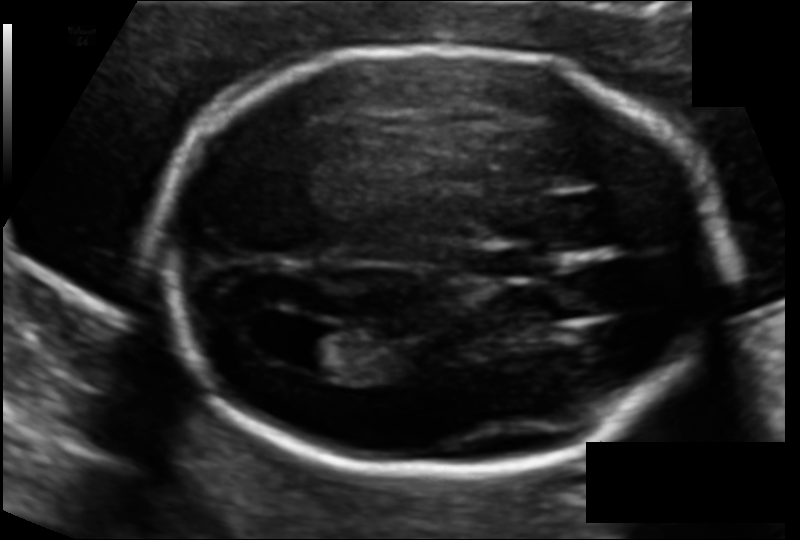
Measure the fetal head circumference shown in this ultrasound image. Image width: 89.4 mm.

Head circumference: 178.2 mm.